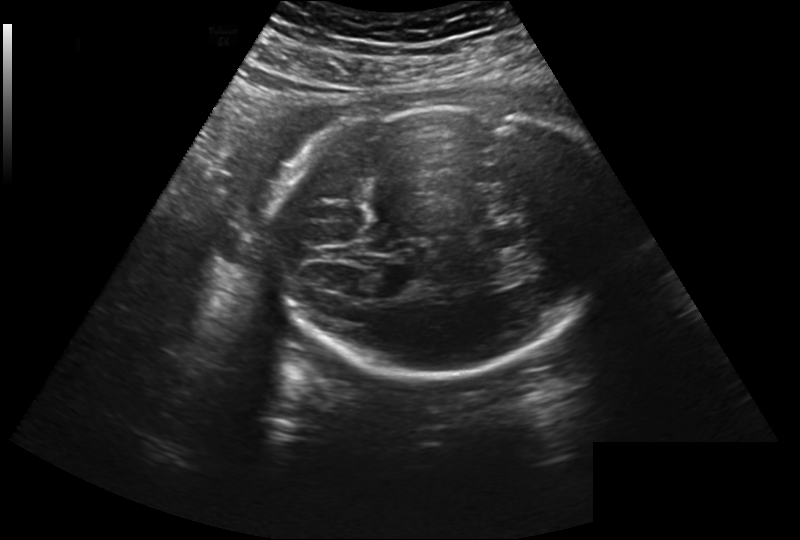
Estimate the fetal head circumference from this 2D ultrasound. Image width: 208.3 mm.

Head circumference: 264.3 mm.